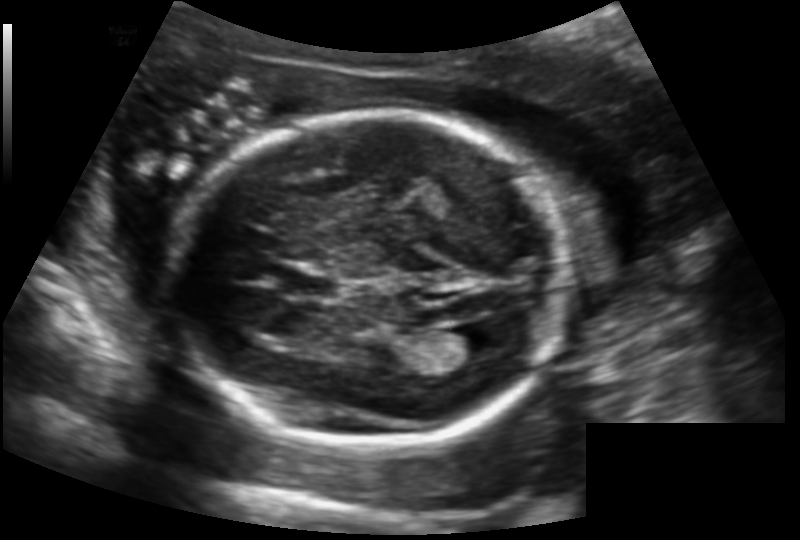
Fetal head ultrasound. Image width: 117.4 mm. Locate the fetal head and, if visible, the cavum septum pellucidum (CSP) and lateral ventricle (LV). Give bounding boxes as [x1,y1,x2,y2].

Head: [172,113,568,449]
CSP: [280,267,340,298]
Lateral ventricle: [439,318,502,367]